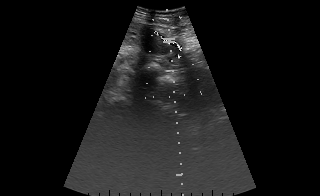
Identify the standard plane in this ultrasound image: fetal abdomen, fetal brain, fetal femur, fetal thorax, maternal cervix, or other. If it's fetal brain and one of the three standard brain planes (trans-thalamic, trans-cerebellum, trans-ventricular), name which.

Other